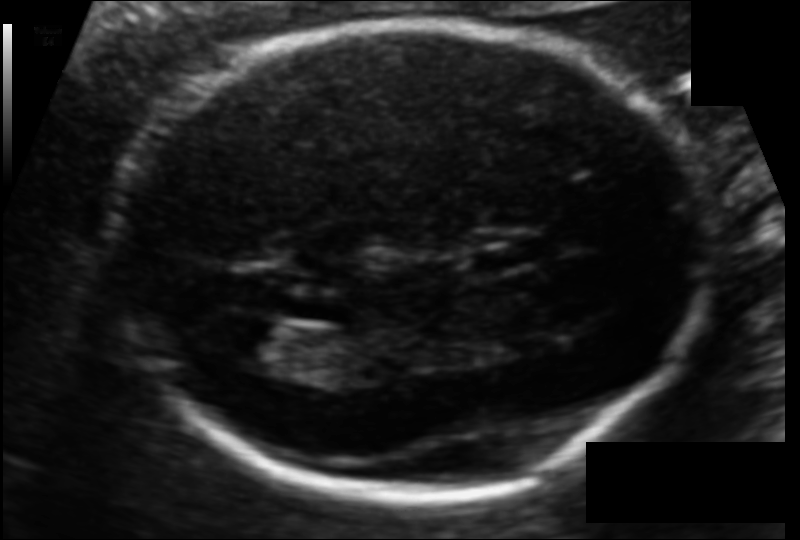
In this fetal head ultrasound, give the bounding box of the fetal head. Image width: 85.1 mm.

[118,21,707,491]